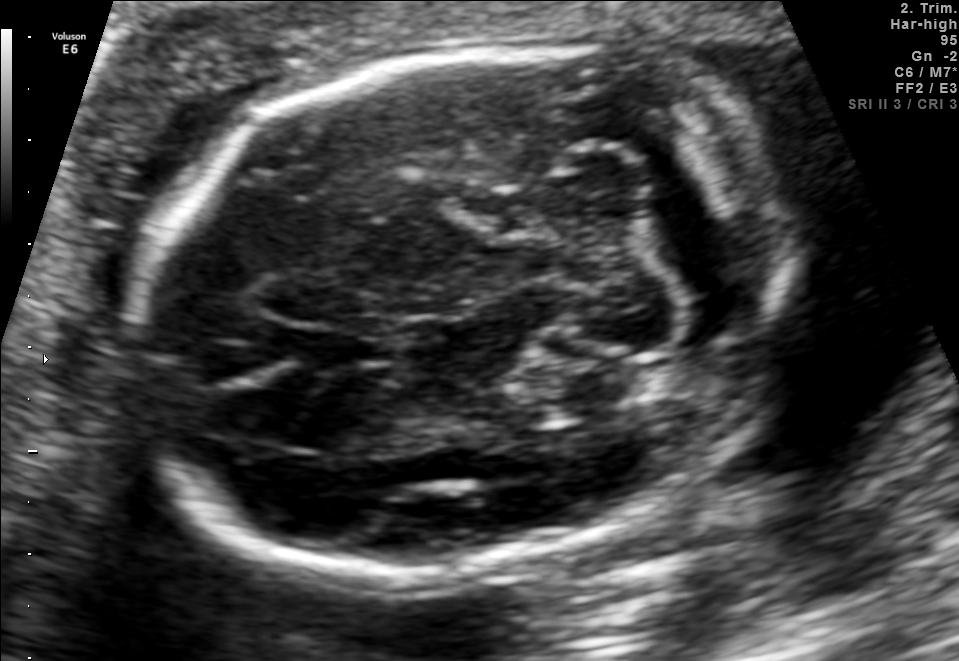
In this fetal brain, trans-cerebellum plane, give the bounding box of the cavum septum pellucidum.

[305,322,388,368]